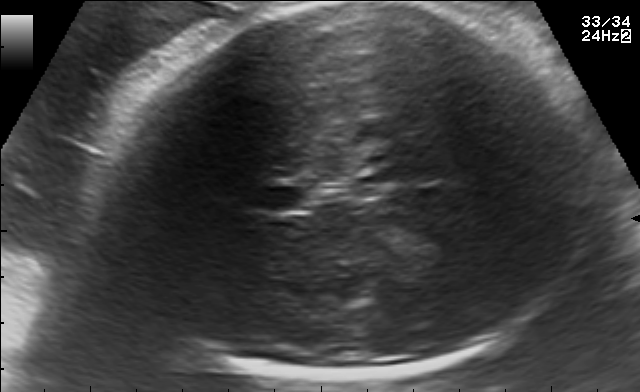
Fetal brain, trans-thalamic plane. Where is the fetal head?

Head bounding box: [106,3,589,381]